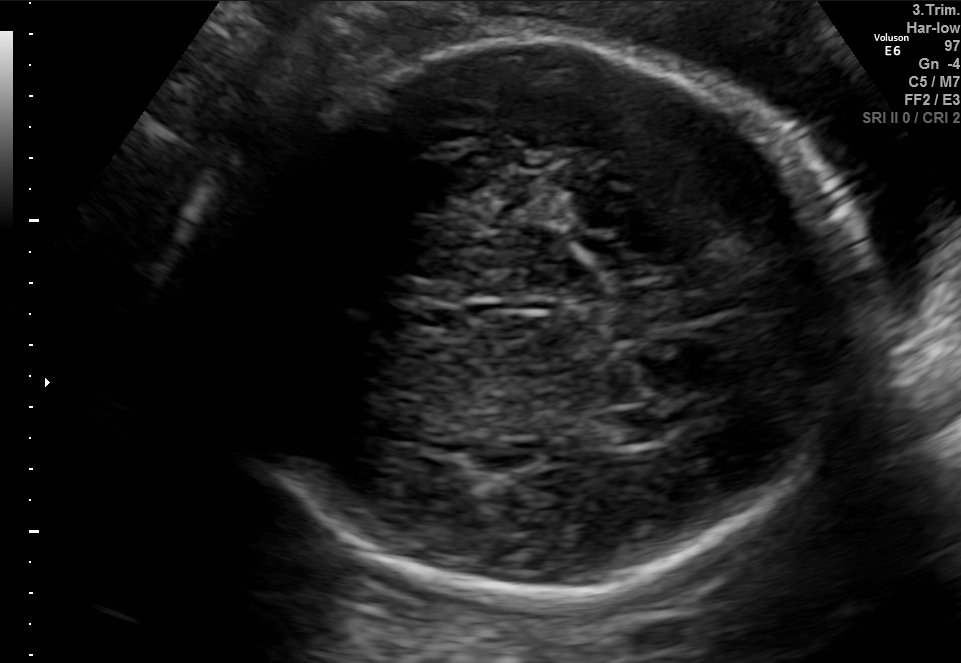
Fetal brain, trans-thalamic plane. Where is the fetal head?

Head bounding box: [221,34,858,597]